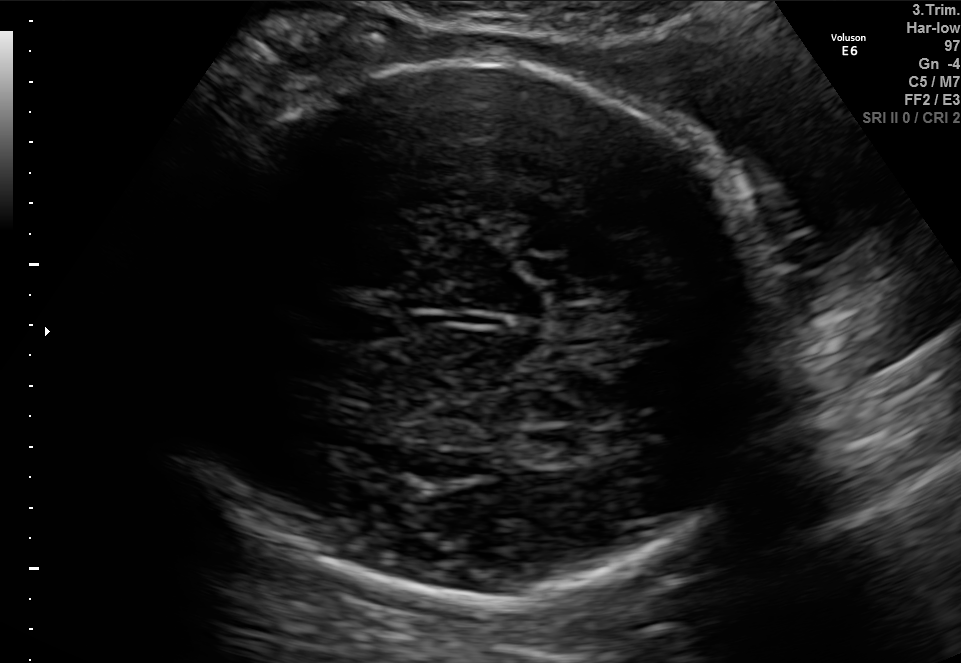
Fetal brain, trans-thalamic plane. Locate the lateral ventricle.

Lateral ventricle: [505,424,586,470]